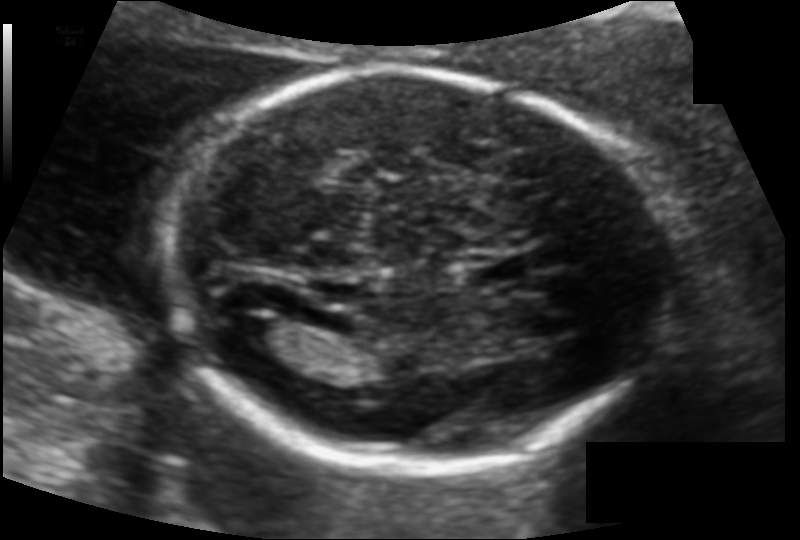
What is the fetal head circumference? Image width is 91.9 mm.

167.8 mm